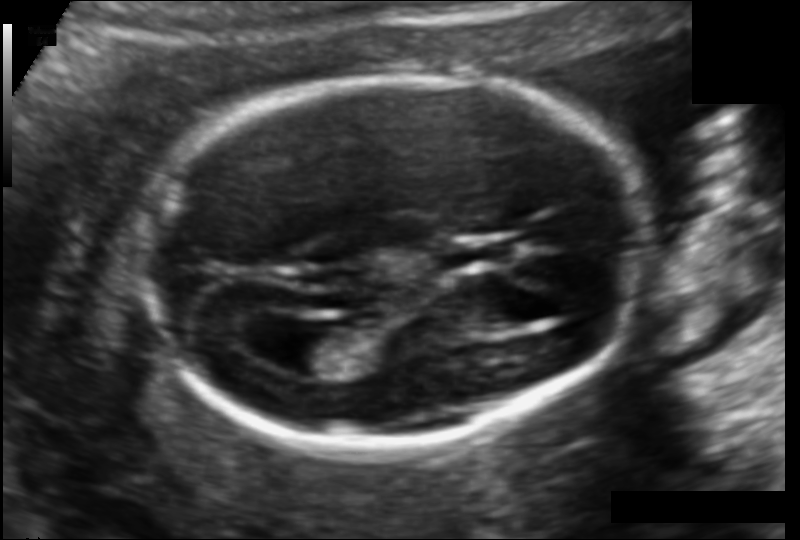
In this fetal head ultrasound, give the bounding box of the lateral ventricle. Image width: 91.5 mm.

[265,323,341,380]